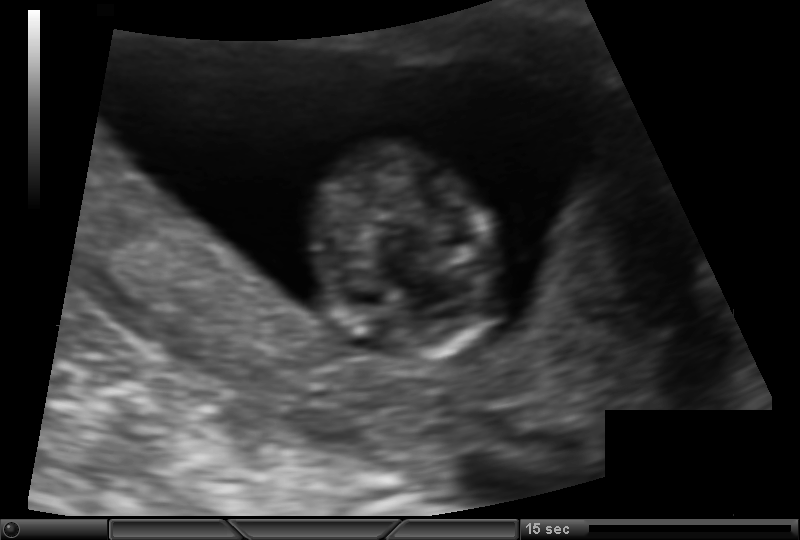
In this fetal head ultrasound, give bounding boxes for the head outline, cavum septum pellucidum (CSP), and lateral ventricle (LV), where visible. Image width: 84.2 mm.

Head: [309,142,502,364]